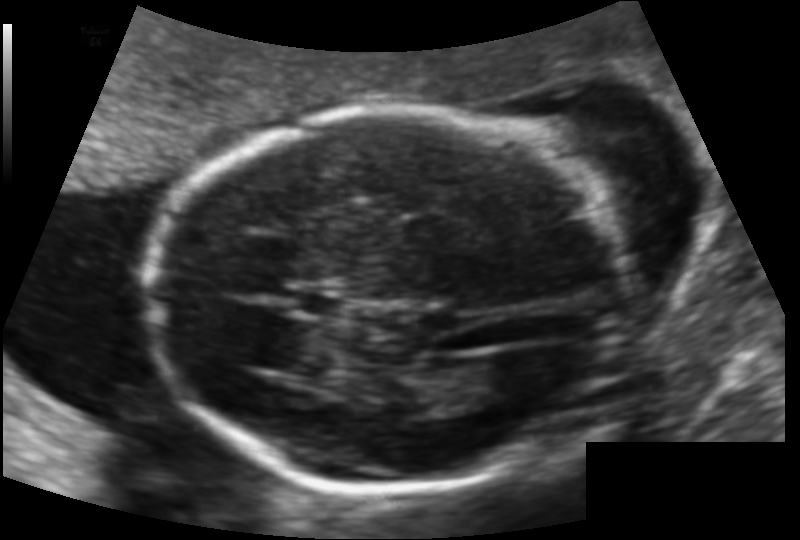
In this fetal head ultrasound, give the bounding box of the lateral ventricle. Image width: 94.5 mm.

[469,350,545,410]